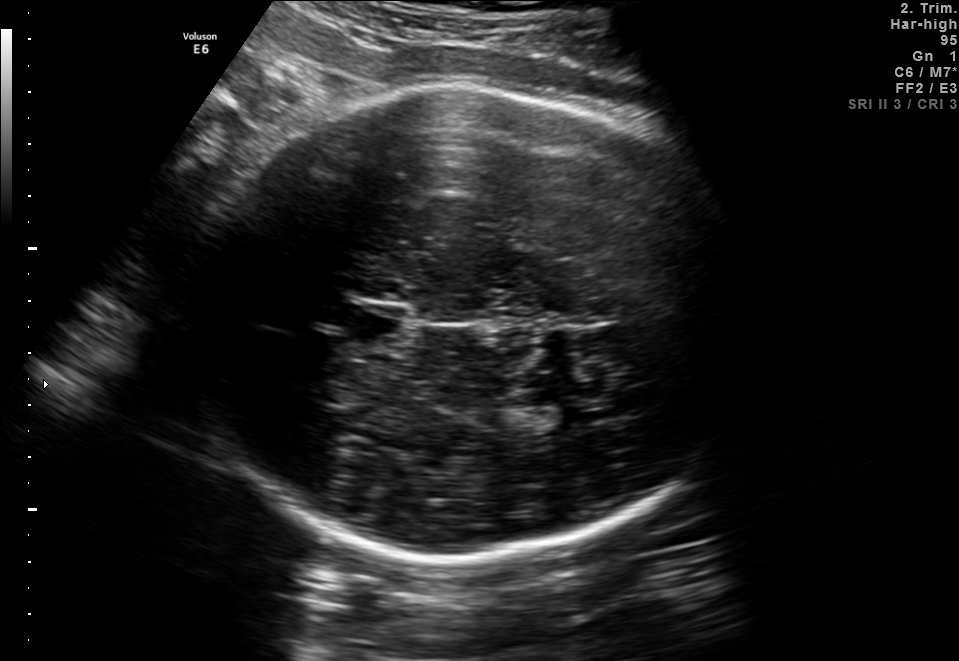
In this fetal brain, trans-thalamic plane, give bounding boxes for the head outline, cavum septum pellucidum (CSP), and lateral ventricle (LV), where visible.

Head: [196,85,747,560]
CSP: [333,301,408,351]